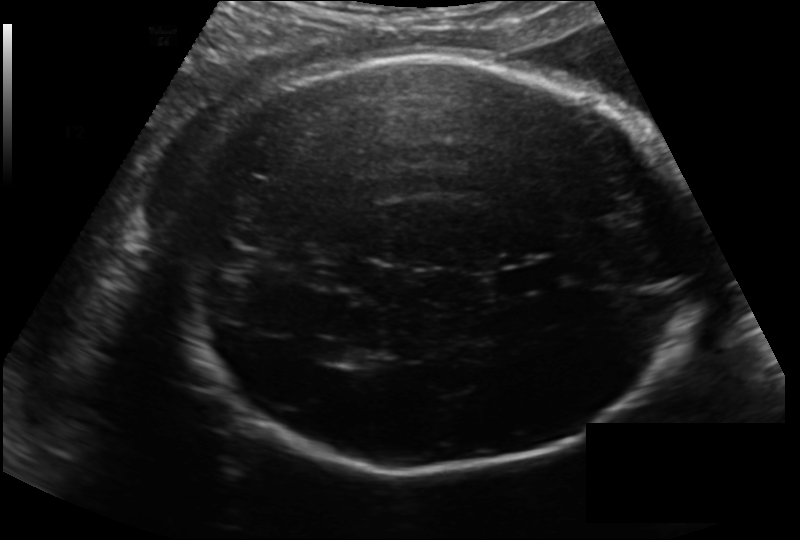
Fetal head ultrasound. Image width: 146.5 mm. Locate the fetal head.

Head: [171,56,699,468]